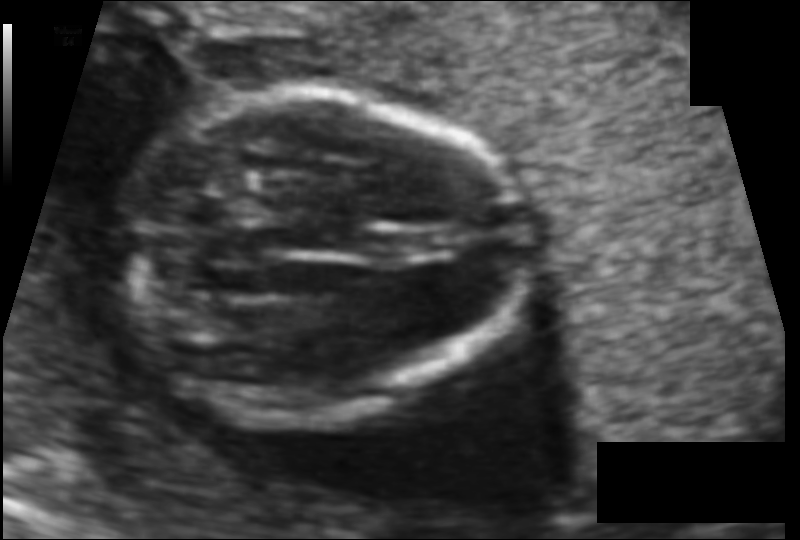
Measure the fetal head circumference shown in this ultrasound image. Image width: 71.6 mm.

Head circumference: 104.3 mm.